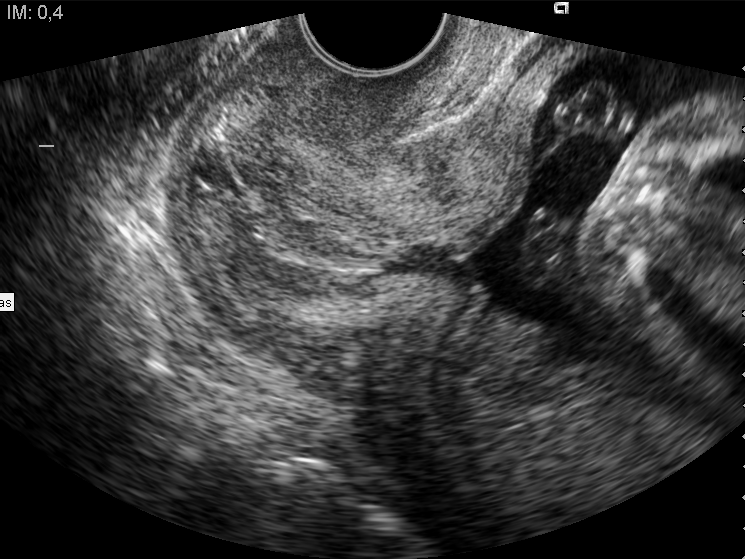
Identify the standard plane in this ultrasound image: fetal abdomen, fetal brain, fetal femur, fetal thorax, maternal cervix, or other. If it's fetal brain and one of the three standard brain planes (trans-thalamic, trans-cerebellum, trans-ventricular), name which.

Maternal cervix